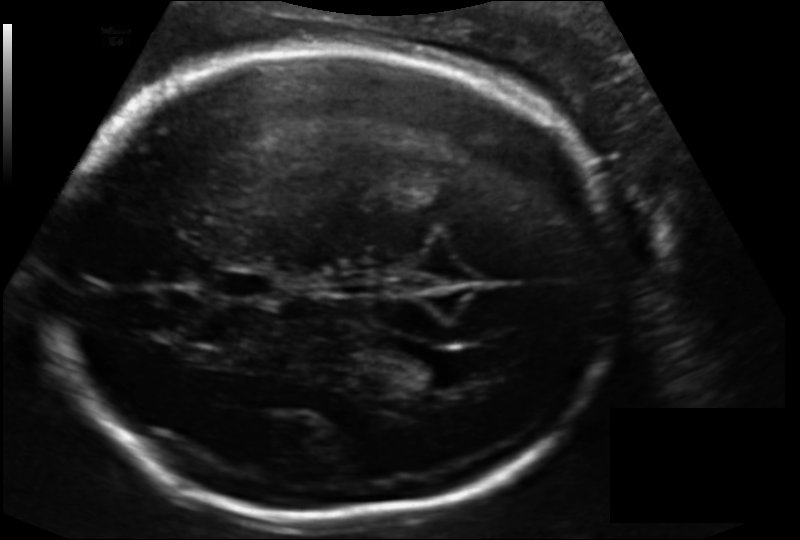
Fetal head ultrasound. Image width: 124.7 mm. Locate the cavum septum pellucidum.

CSP: [209,264,278,303]